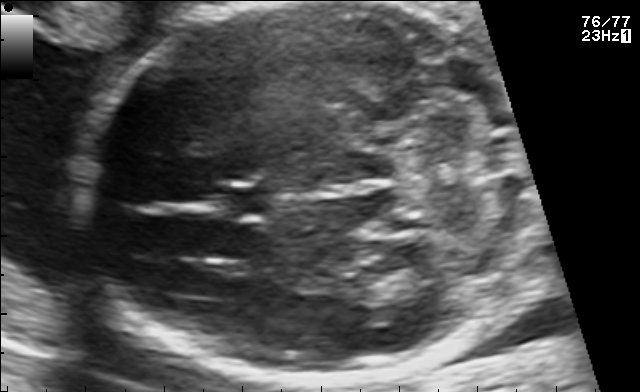
In this fetal brain, trans-cerebellum plane, give bounding boxes for the head outline, cavum septum pellucidum (CSP), and lateral ventricle (LV), where visible.

Head: [80,3,527,382]
CSP: [223,182,280,221]